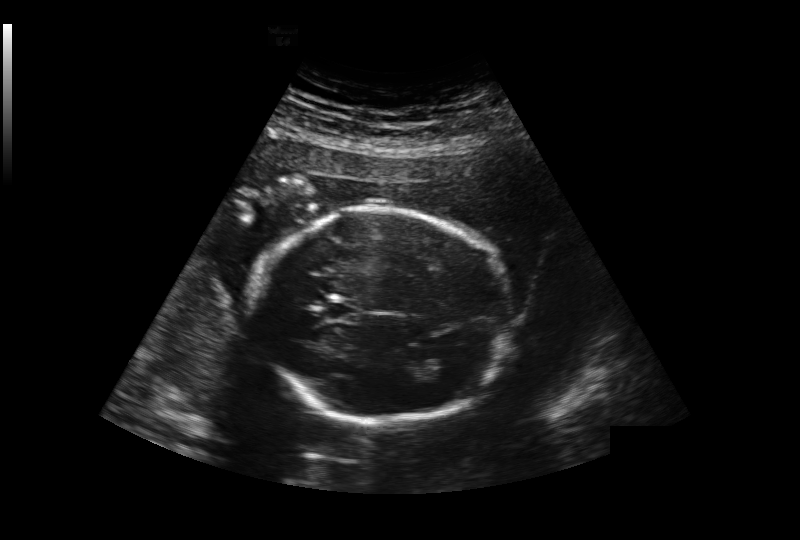
Estimate the fetal head circumference from this 2D ultrasound. Image width: 191.2 mm.

Head circumference: 186.2 mm.